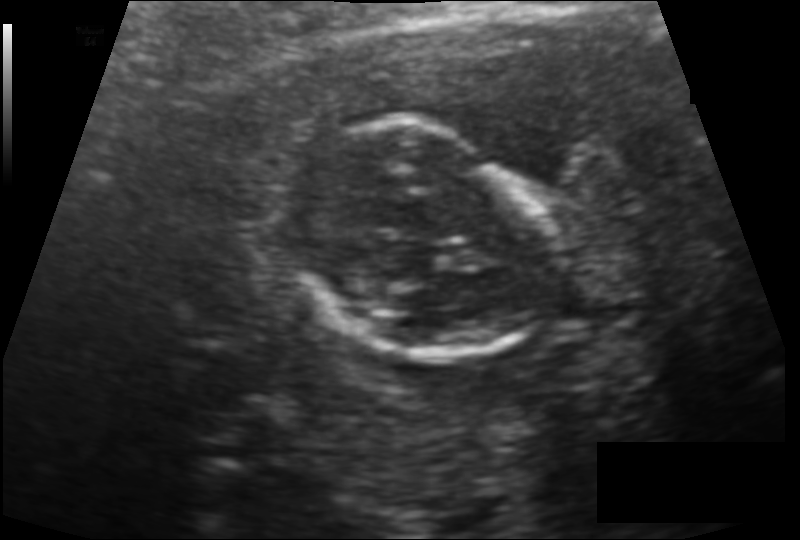
Fetal head ultrasound. Image width: 91.6 mm. Locate the fetal head.

Head: [283,122,552,361]